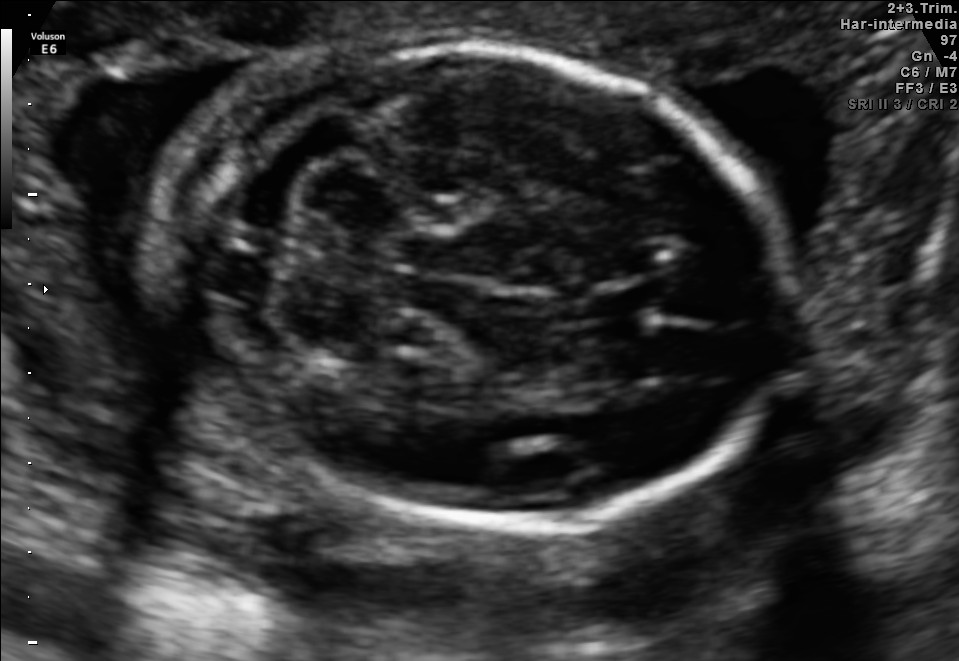
Fetal brain, trans-cerebellum plane. Locate the fetal head and, if visible, the cavum septum pellucidum (CSP) and lateral ventricle (LV). Give bounding boxes as [x1,y1,x2,y2].

Head: [147,43,790,526]